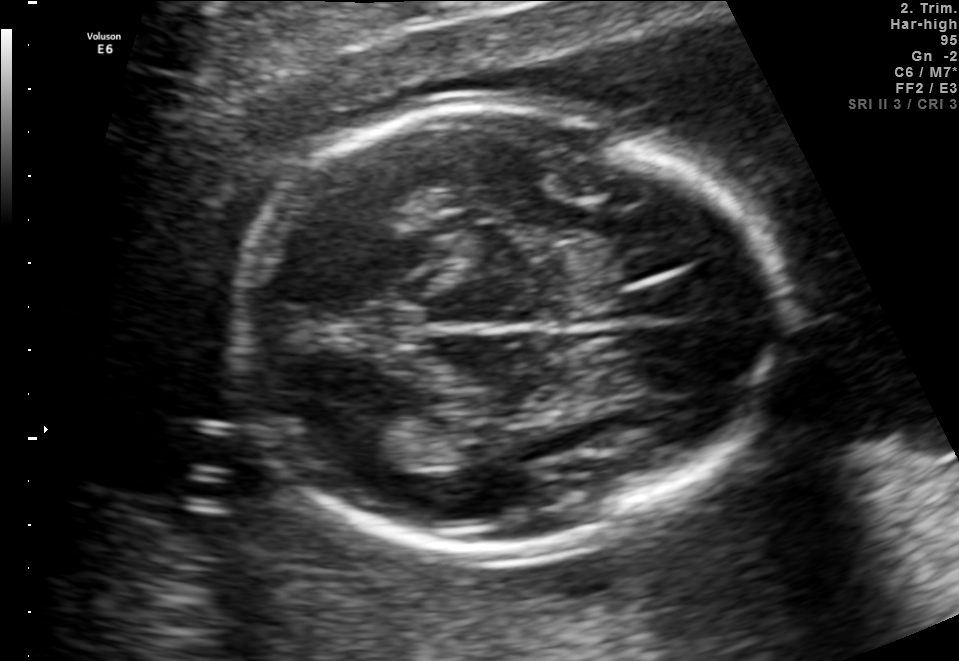
Fetal brain, trans-thalamic plane. Where is the fetal head?

Head bounding box: [231,110,786,549]